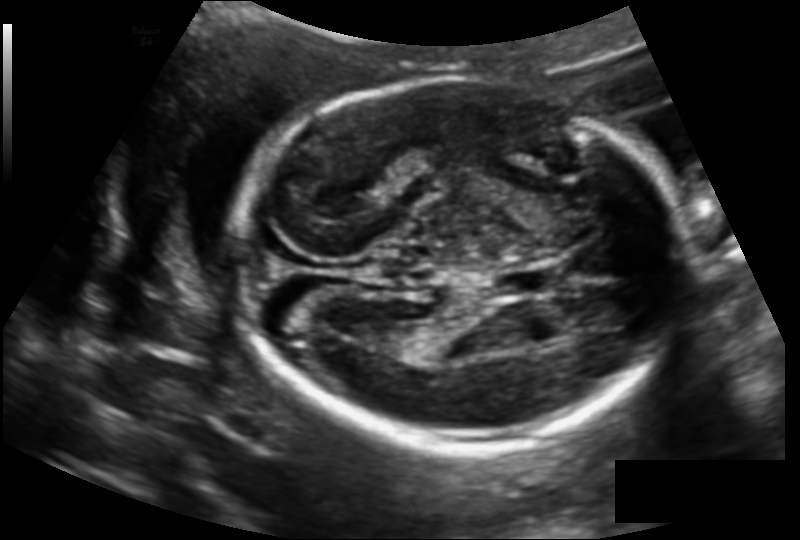
Fetal head ultrasound. Image width: 116.1 mm. Give [x1,y1,x2,y2] bounding boxes for each visible structure among: fetal head, CSP, LV.

Head: [236,78,682,448]
CSP: [488,263,559,302]